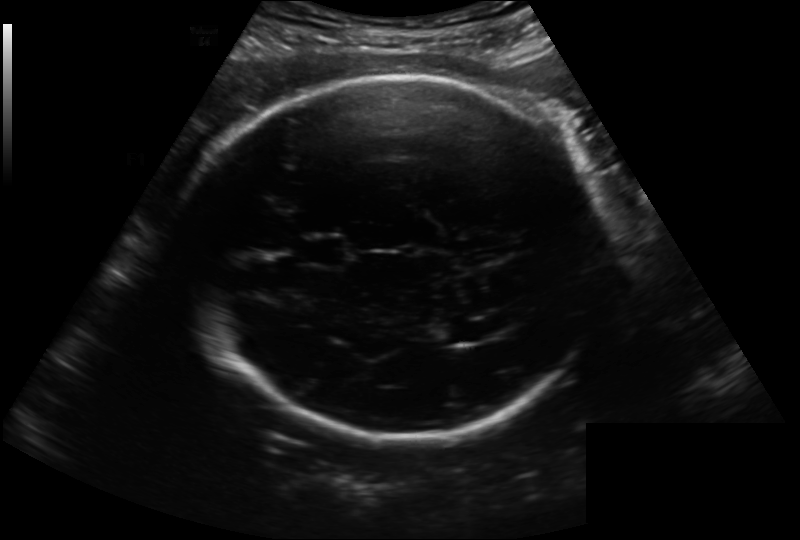
Estimate the fetal head circumference from this 2D ultrasound. Image width: 177.3 mm.

Head circumference: 281.6 mm.